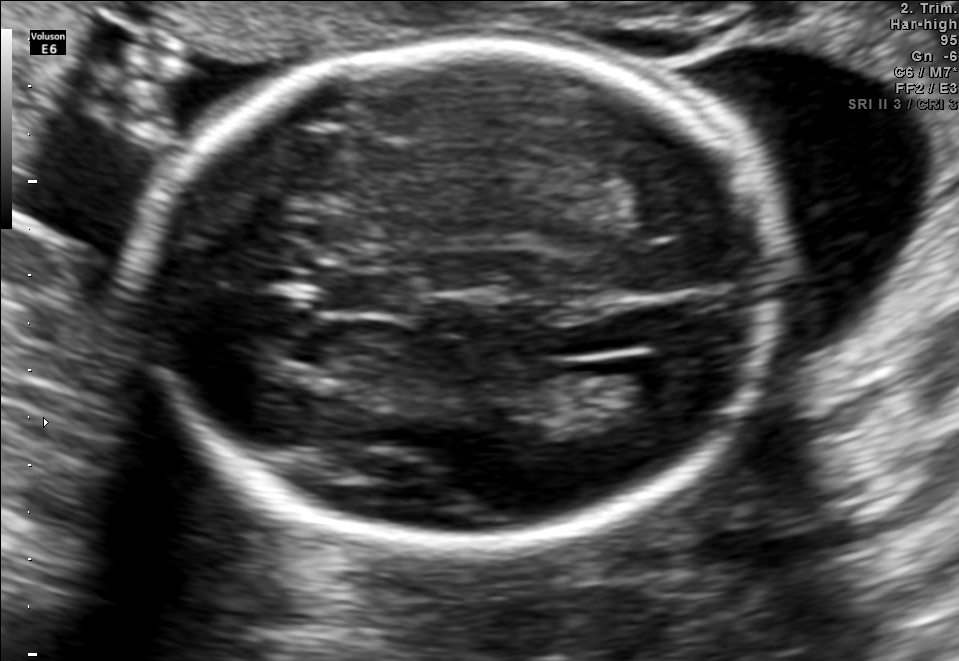
Fetal brain, trans-ventricular plane. Give [x1,y1,x2,y2] bounding boxes for each visible structure among: fetal head, CSP, LV.

Head: [127,35,798,562]
CSP: [322,269,414,317]
Lateral ventricle: [618,355,708,414]